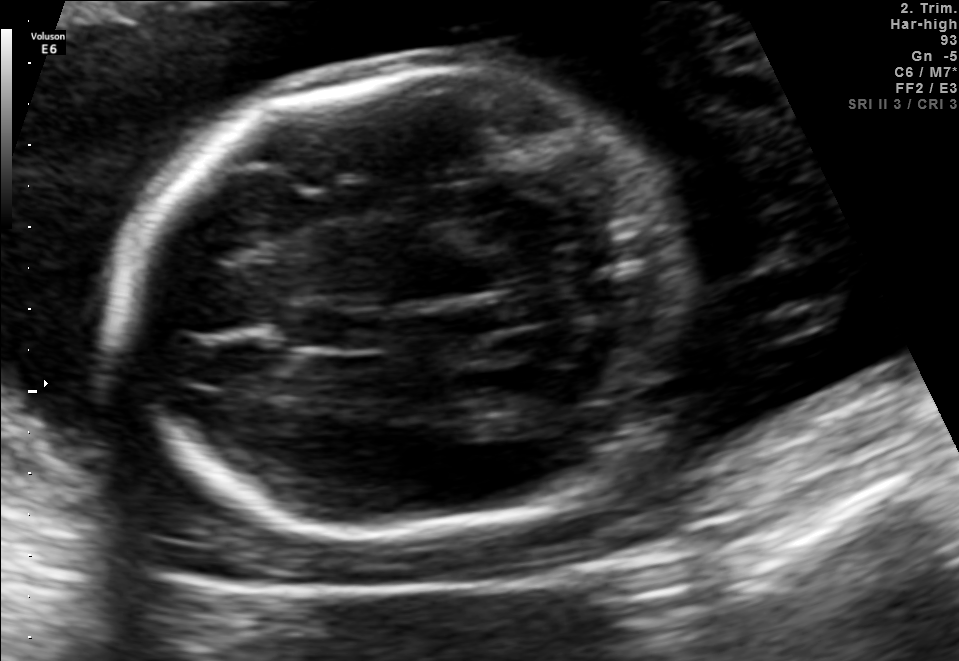
Fetal brain, trans-cerebellum plane. Give [x1,y1,x2,y2] bounding boxes for each visible structure among: fetal head, CSP, LV.

Head: [122,66,673,545]
CSP: [289,311,375,352]